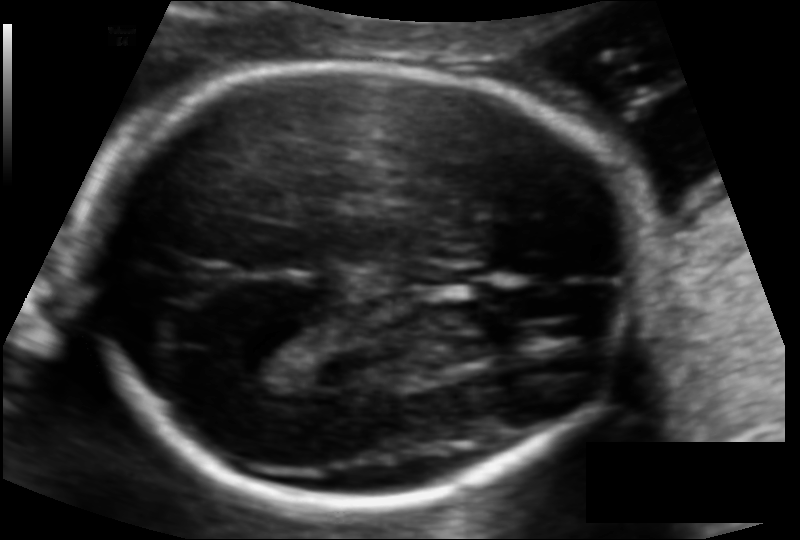
In this fetal head ultrasound, give bounding boxes for the head outline, cavum septum pellucidum (CSP), and lateral ventricle (LV), where visible. Image width: 86.6 mm.

Head: [82,65,643,505]